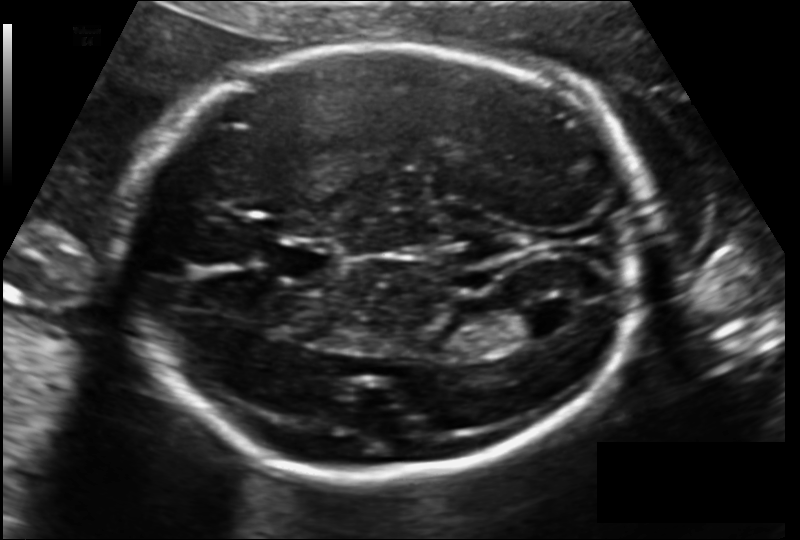
In this fetal head ultrasound, give the bounding box of the fetal head. Image width: 118.5 mm.

[127,45,647,474]